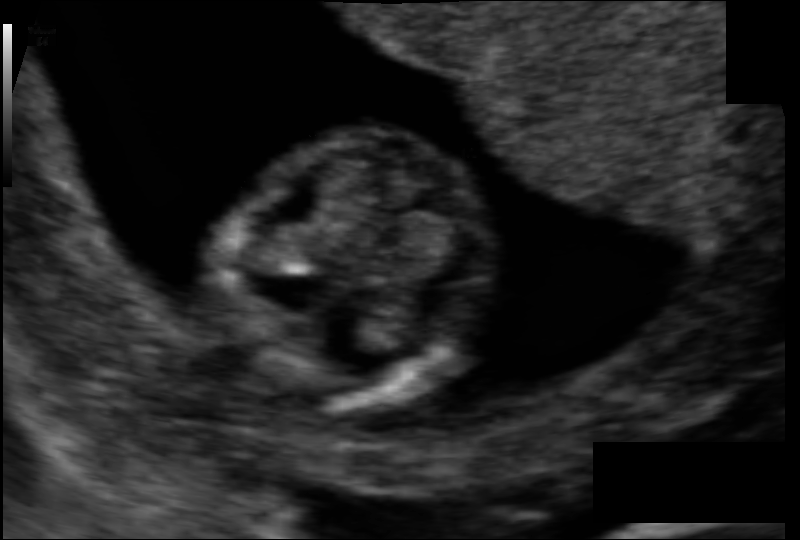
Fetal head ultrasound. Image width: 61.7 mm. Where is the fetal head?

Head bounding box: [221,130,494,408]